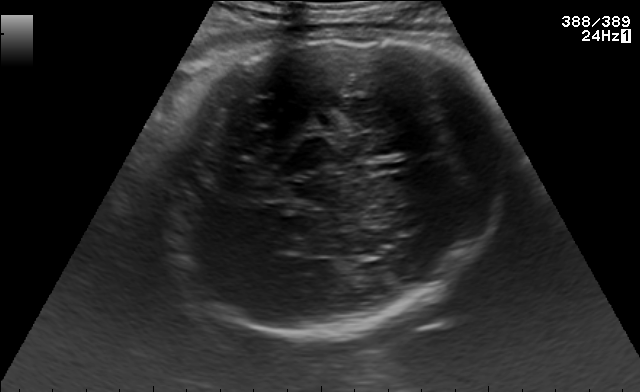
In this fetal brain, trans-thalamic plane, give the bounding box of the fetal head.

[152,28,508,336]